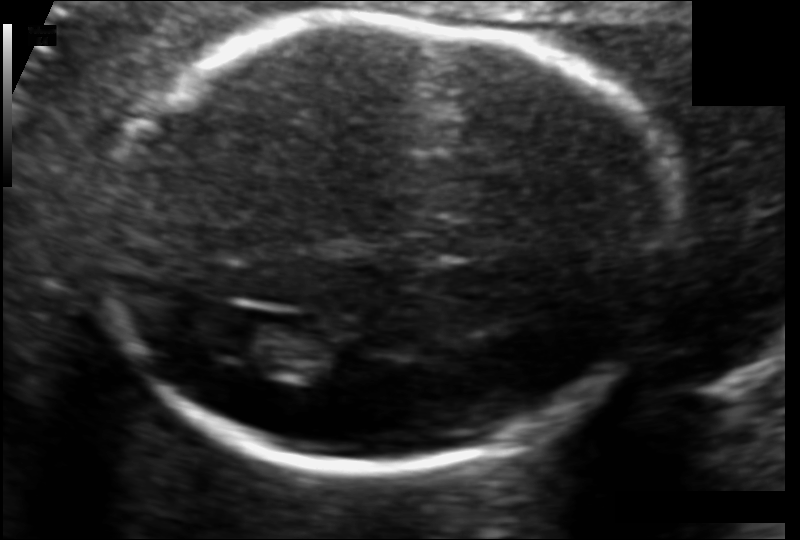
Measure the fetal head circumference shown in this ultrasound image. Image width: 84.9 mm.

Head circumference: 175.1 mm.